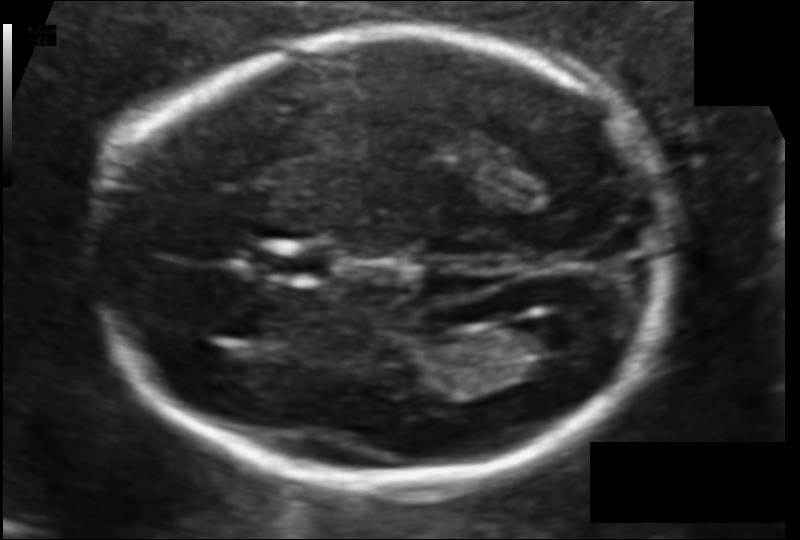
From this fetal ultrasound, estimate the head circumference (image width 85.0 mm).

Head circumference: 176.7 mm.